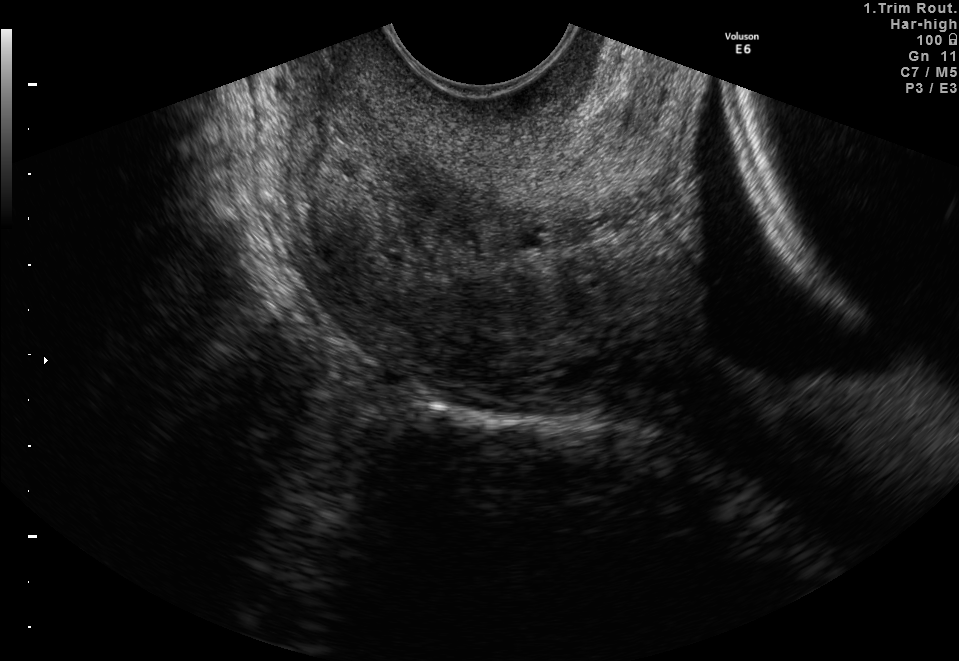
Which standard ultrasound plane is shown: fetal abdomen, fetal brain, fetal femur, fetal thorax, maternal cervix, or other? If it's fetal brain and one of the three standard brain planes (trans-thalamic, trans-cerebellum, trans-ventricular), name which.

Maternal cervix